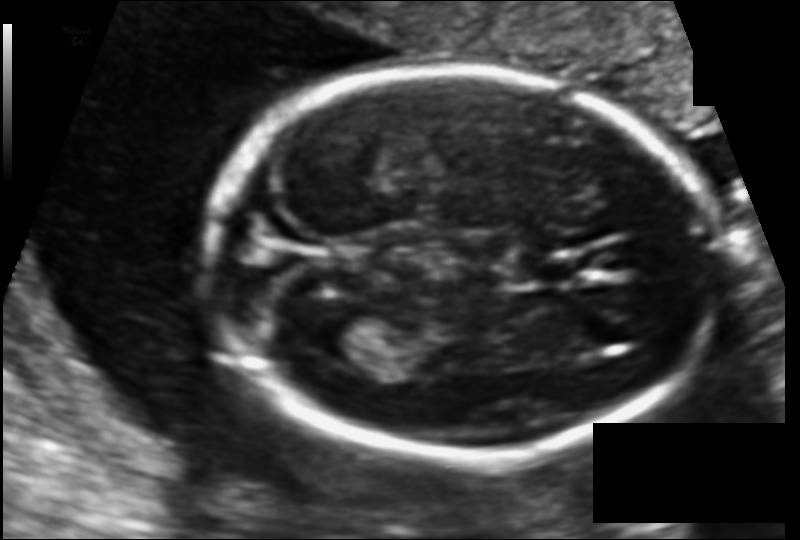
Estimate the fetal head circumference from this 2D ultrasound. Image width: 86.7 mm.

Head circumference: 155.8 mm.